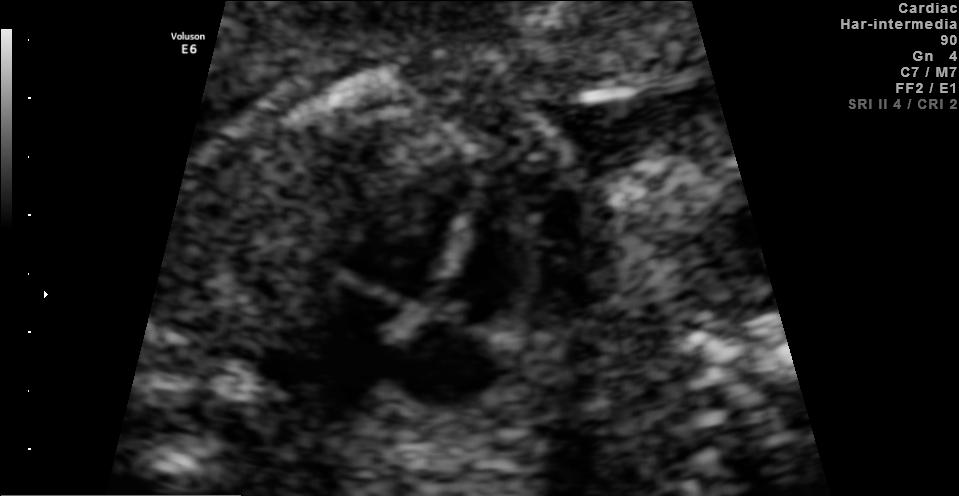
Classify this ultrasound image as one of these — fetal abdomen, fetal brain, fetal femur, fetal thorax, maternal cervix, or other. If it's fetal brain and one of the three standard brain planes (trans-thalamic, trans-cerebellum, trans-ventricular), name which.

Fetal thorax